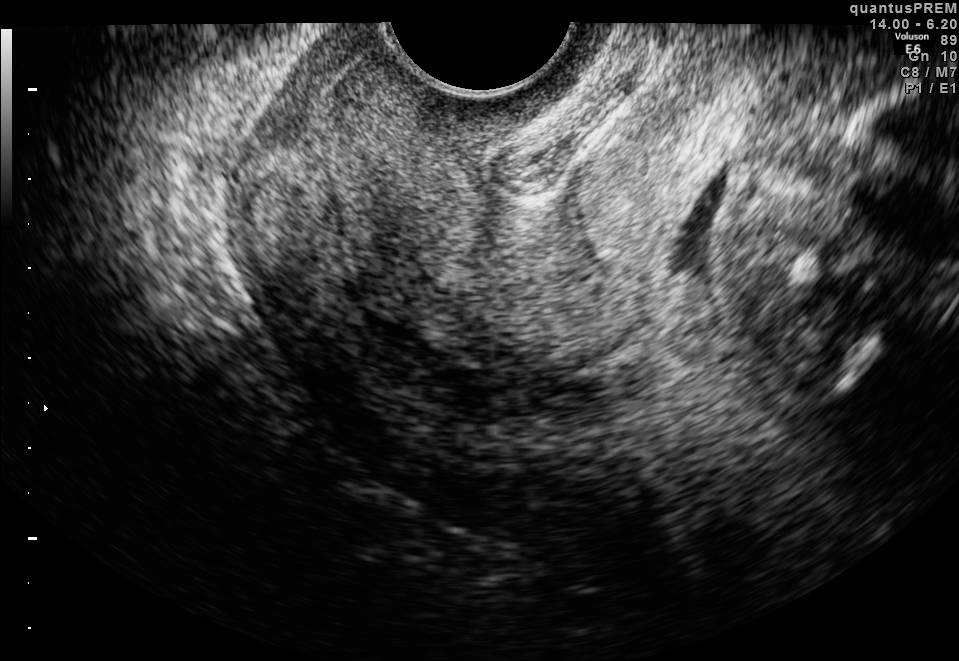
Identify the standard plane in this ultrasound image: fetal abdomen, fetal brain, fetal femur, fetal thorax, maternal cervix, or other. If it's fetal brain and one of the three standard brain planes (trans-thalamic, trans-cerebellum, trans-ventricular), name which.

Maternal cervix